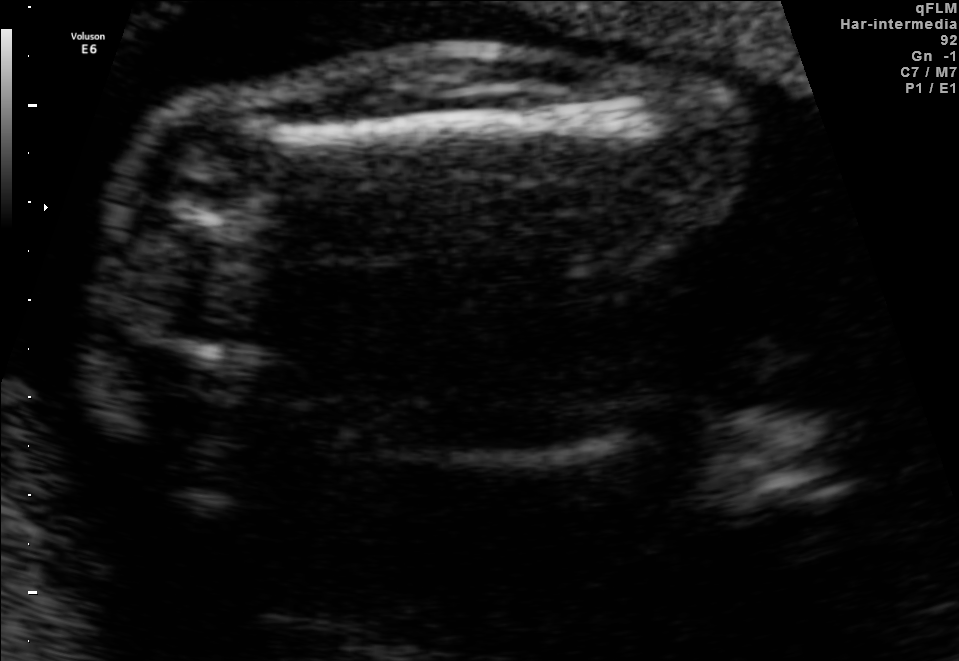
Identify the standard plane in this ultrasound image: fetal abdomen, fetal brain, fetal femur, fetal thorax, maternal cervix, or other. If it's fetal brain and one of the three standard brain planes (trans-thalamic, trans-cerebellum, trans-ventricular), name which.

Fetal femur